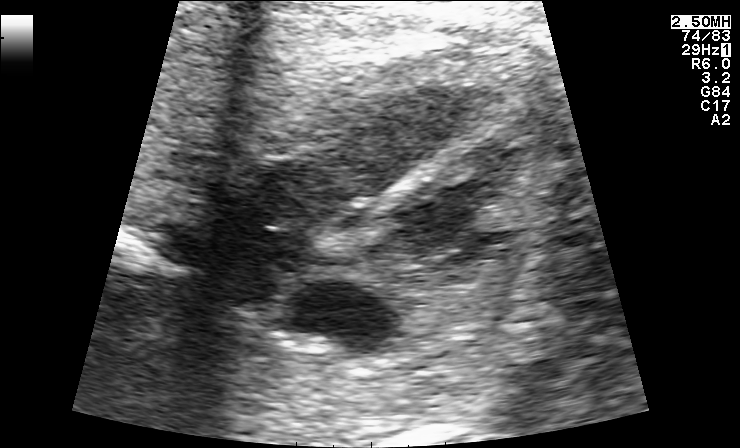
Identify the standard plane in this ultrasound image: fetal abdomen, fetal brain, fetal femur, fetal thorax, maternal cervix, or other. If it's fetal brain and one of the three standard brain planes (trans-thalamic, trans-cerebellum, trans-ventricular), name which.

Fetal thorax